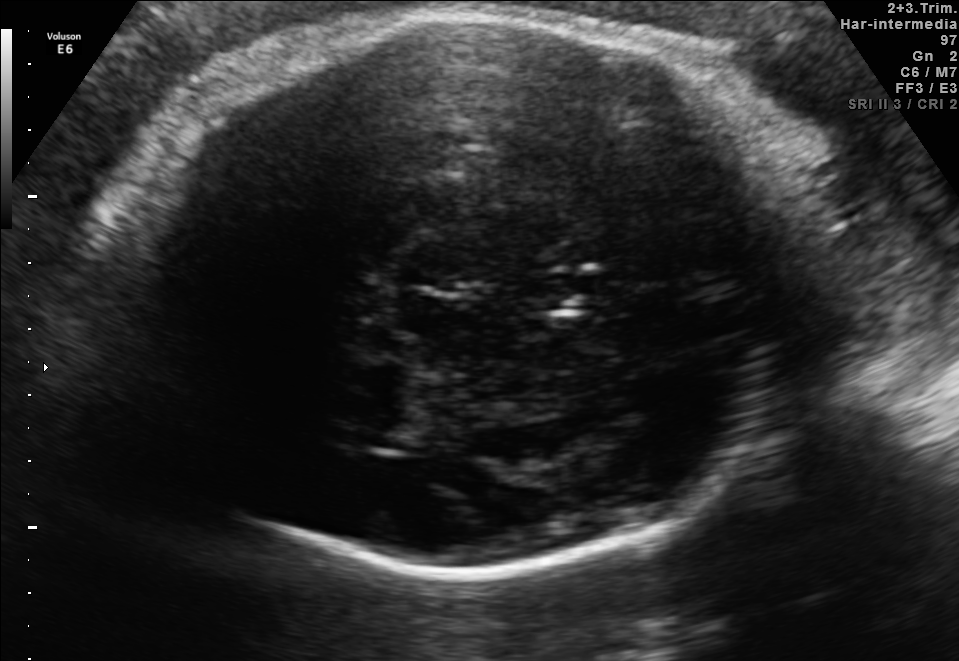
Fetal brain, trans-thalamic plane. Where is the lateral ventricle?

Lateral ventricle bounding box: [346,413,430,452]